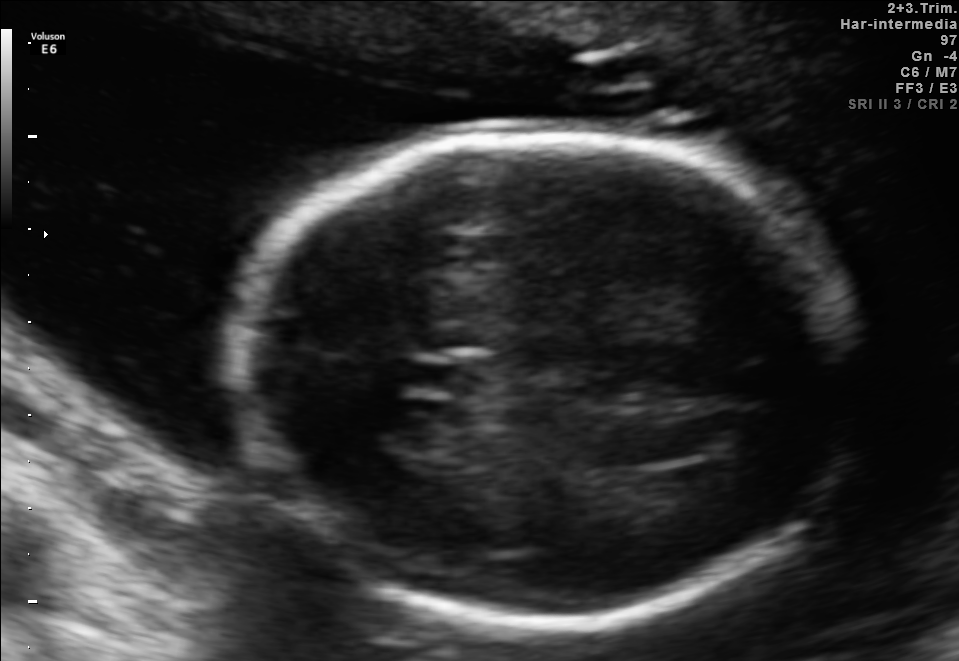
Fetal brain, trans-thalamic plane. Give [x1,y1,x2,y2] bounding boxes for each visible structure among: fetal head, CSP, LV.

Head: [239,135,850,620]
CSP: [401,362,468,392]